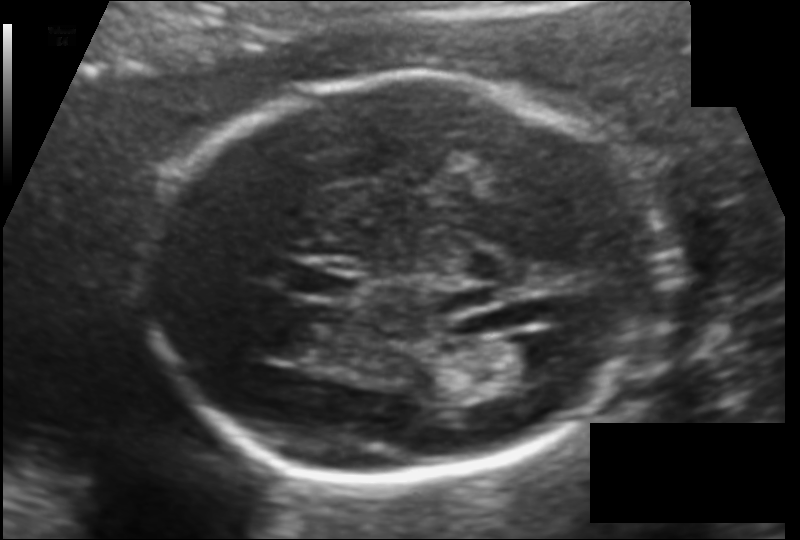
Fetal head ultrasound. Image width: 95.9 mm. Locate the fetal head and, if visible, the cavum septum pellucidum (CSP) and lateral ventricle (LV). Give bounding boxes as [x1,y1,x2,y2].

Head: [153,74,664,481]
CSP: [286,263,360,306]
Lateral ventricle: [485,329,571,386]